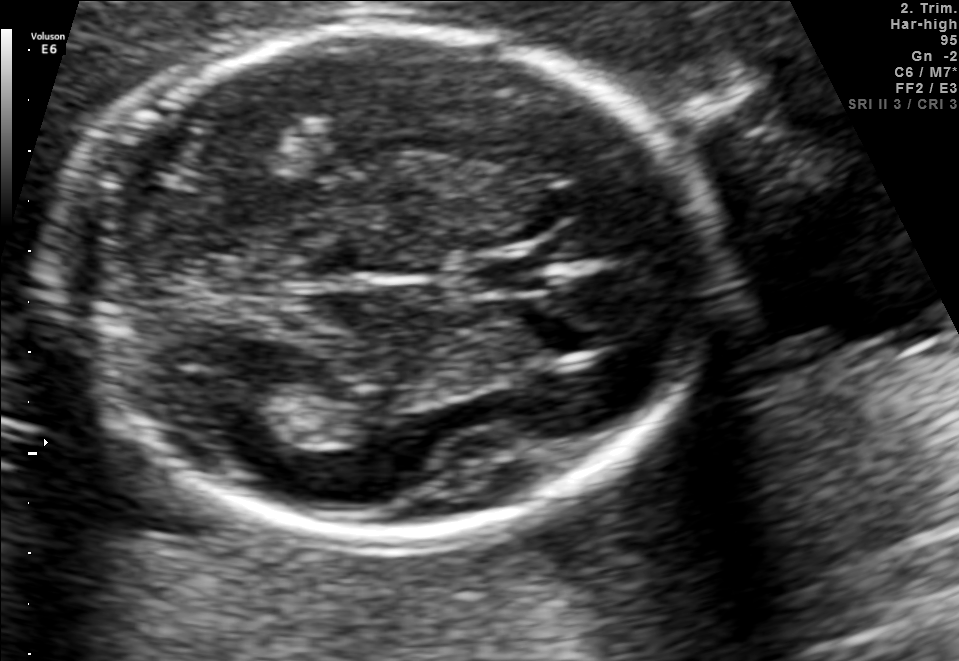
Classify this ultrasound image as one of these — fetal abdomen, fetal brain, fetal femur, fetal thorax, maternal cervix, or other. If it's fetal brain and one of the three standard brain planes (trans-thalamic, trans-cerebellum, trans-ventricular), name which.

Fetal brain (trans-thalamic plane)